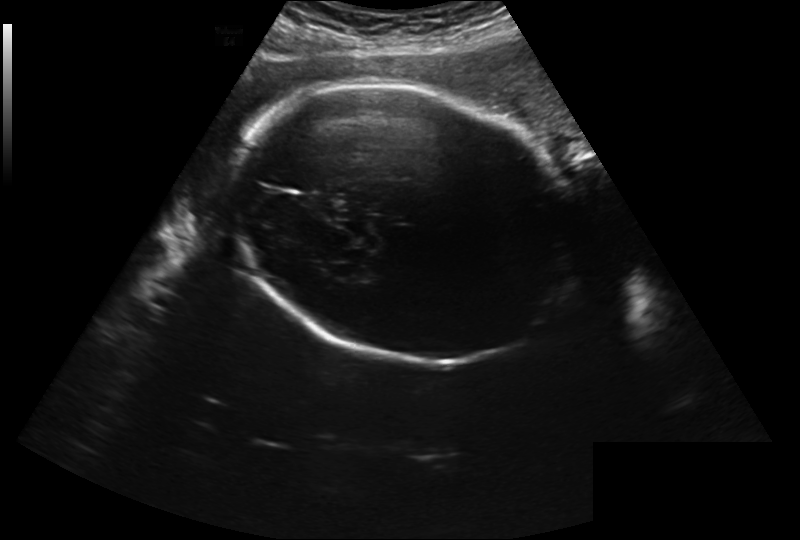
Estimate the fetal head circumference from this 2D ultrasound. Image width: 223.8 mm.

Head circumference: 279.4 mm.